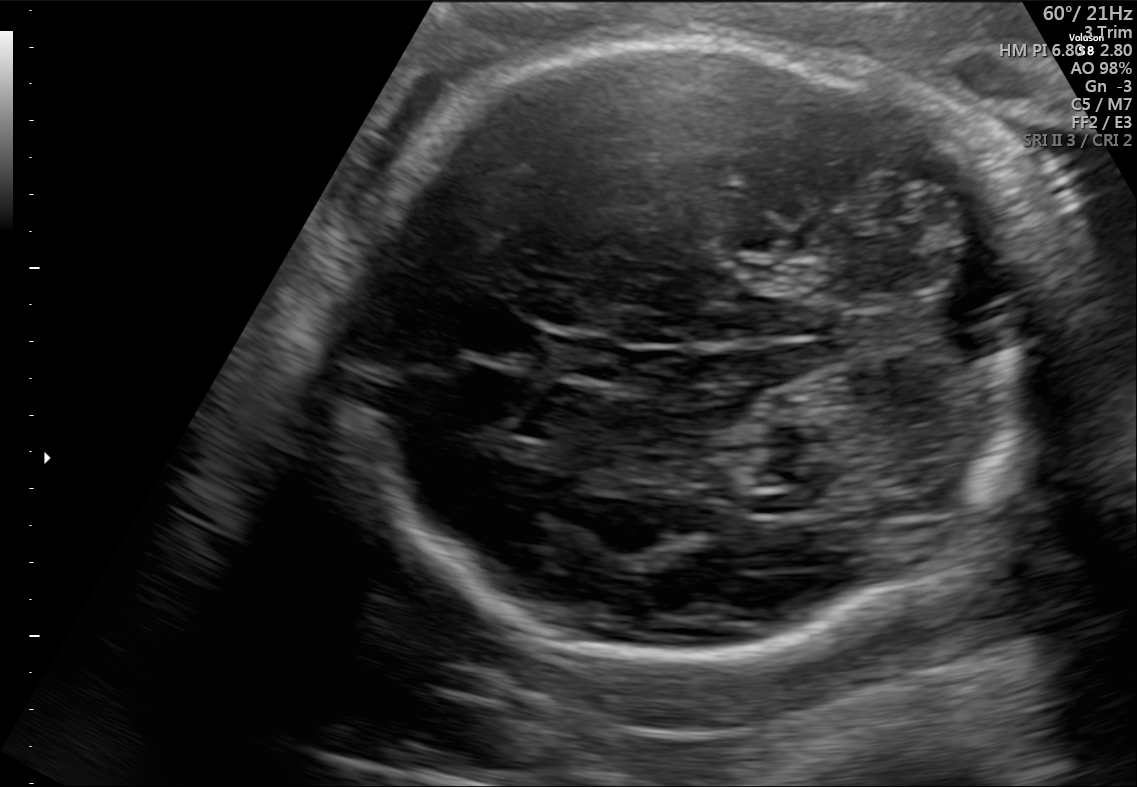
In this fetal brain, trans-cerebellum plane, give bounding boxes for the head outline, cavum septum pellucidum (CSP), and lateral ventricle (LV), where visible.

Head: [345,42,1034,655]